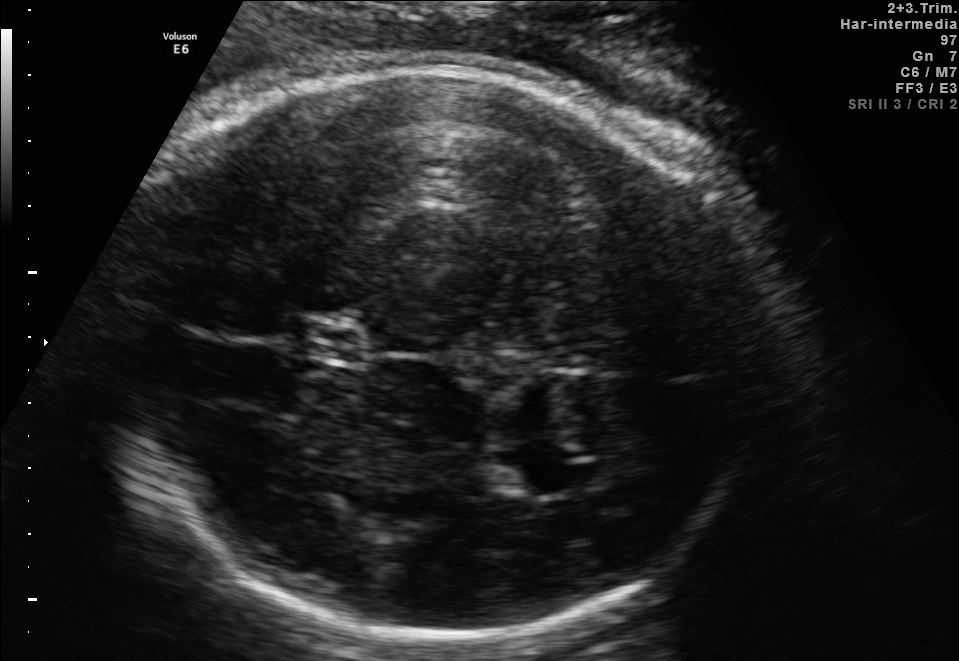
Fetal brain, trans-thalamic plane. Locate the cavum septum pellucidum.

CSP: [290,317,364,363]